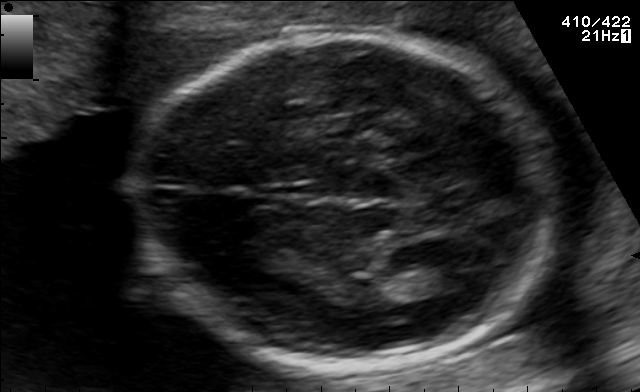
In this fetal brain, trans-thalamic plane, give the bounding box of the fetal head.

[135,34,557,365]